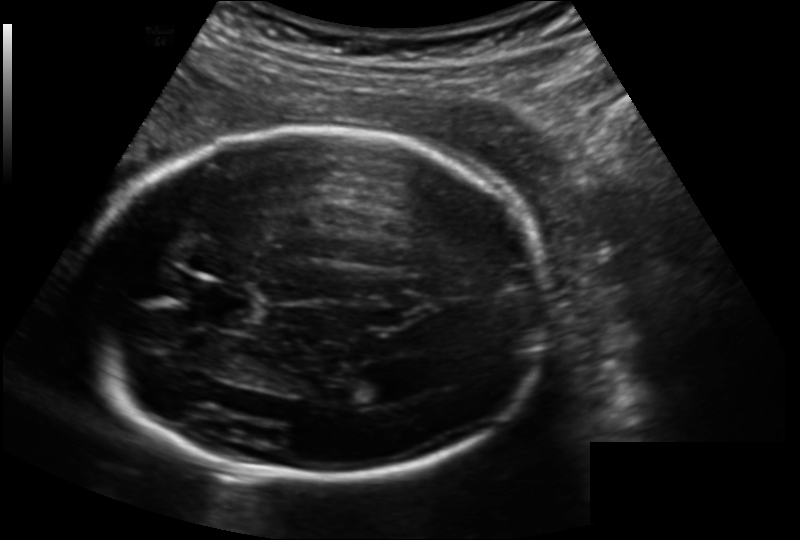
Fetal head ultrasound. Image width: 130.8 mm. Where is the lateral ventricle?

Lateral ventricle bounding box: [347,367,402,410]